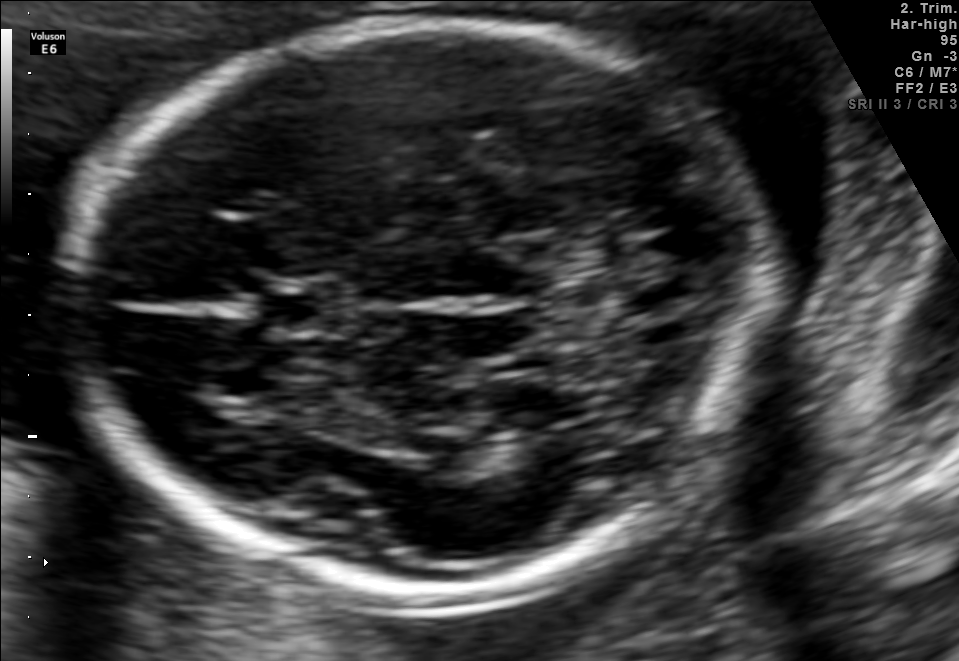
Fetal brain, trans-thalamic plane. Where is the fetal head?

Head bounding box: [70,24,781,597]